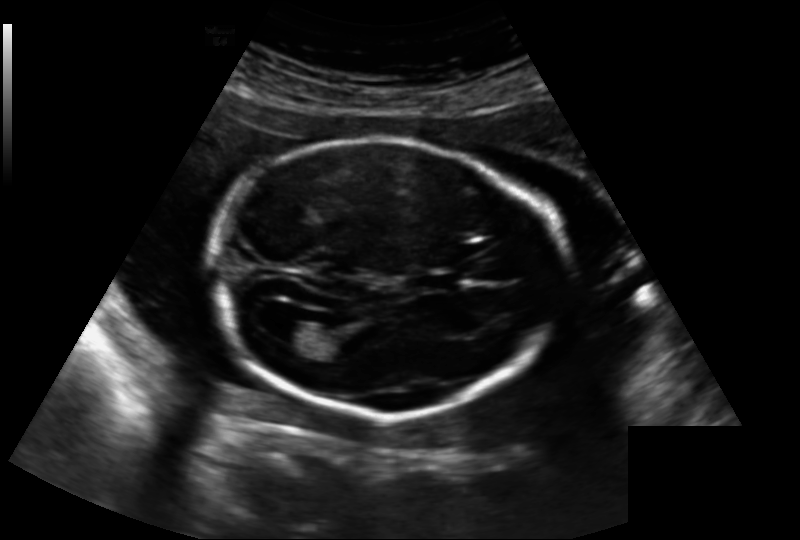
In this fetal head ultrasound, give the bounding box of the cavum septum pellucidum. Image width: 150.3 mm.

[418,271,460,291]